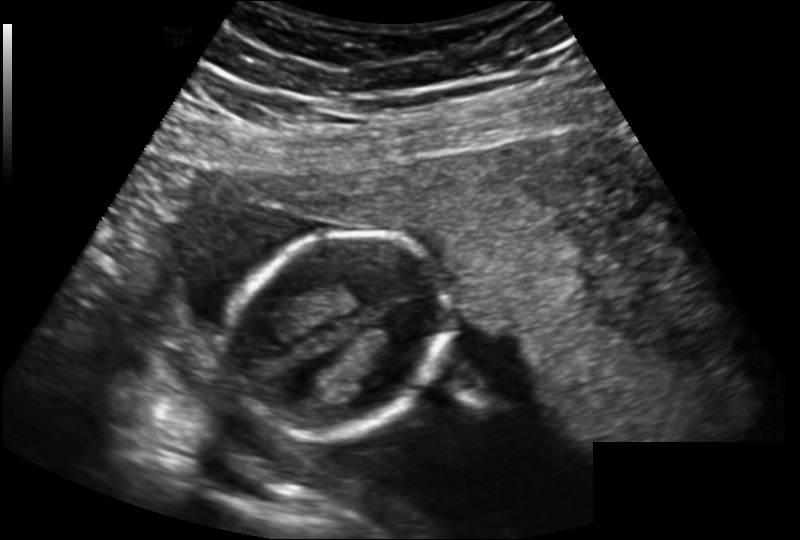
From this fetal ultrasound, estimate the head circumference (image width 146.2 mm).

Head circumference: 125.2 mm.